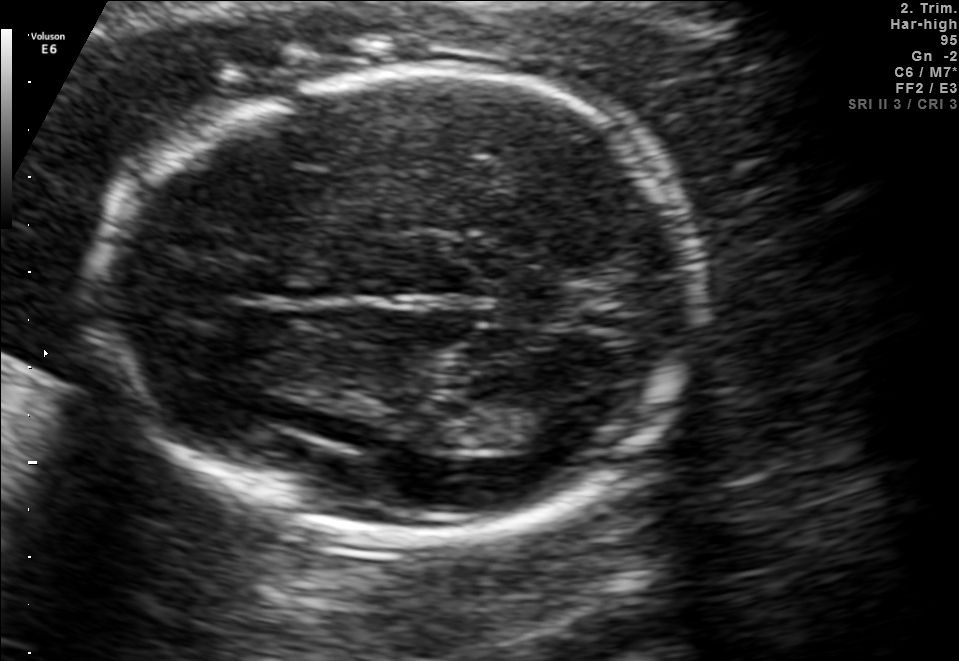
Fetal brain, trans-thalamic plane. Locate the fetal head and, if visible, the cavum septum pellucidum (CSP) and lateral ventricle (LV). Give bounding boxes as [x1,y1,x2,y2].

Head: [117,68,700,531]
Lateral ventricle: [492,400,586,455]